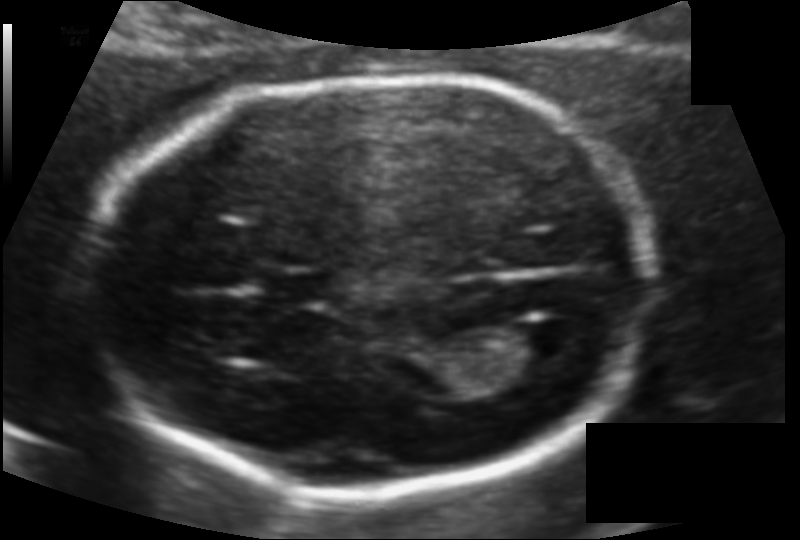
Fetal head ultrasound. Image width: 85.2 mm. Where is the lateral ventricle?

Lateral ventricle bounding box: [514,313,584,370]